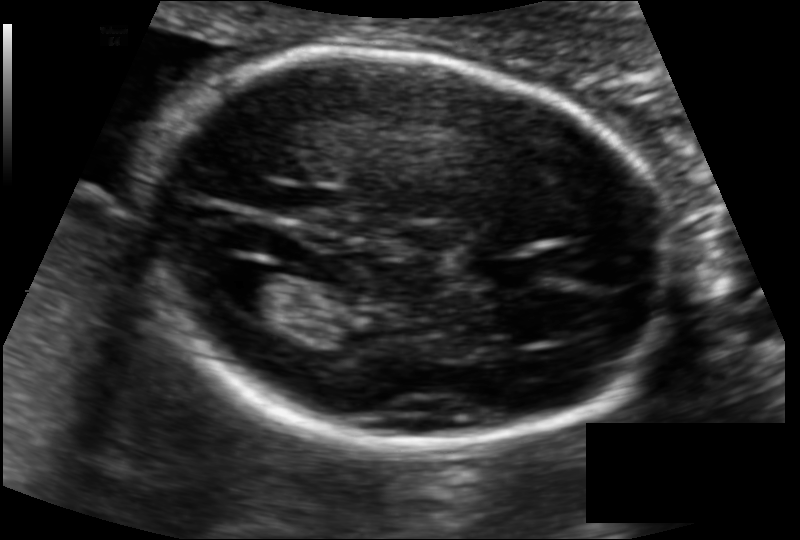
Estimate the fetal head circumference from this 2D ultrasound.

Head circumference: 165.7 mm (image width 88.0 mm).